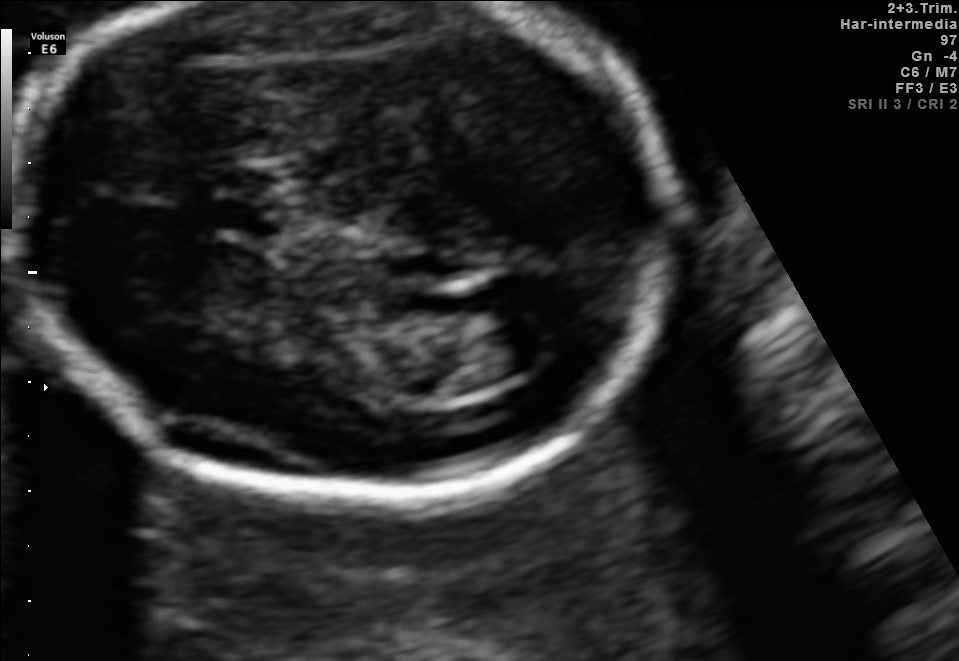
Fetal brain, trans-ventricular plane. Where is the cavum septum pellucidum?

CSP bounding box: [214,199,276,238]